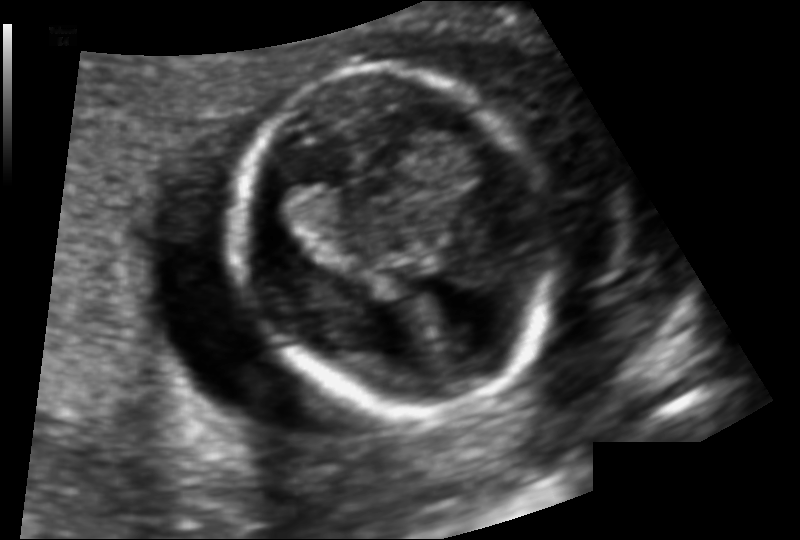
Measure the fetal head circumference shown in this ultrasound image. Image width: 85.7 mm.

Head circumference: 116.6 mm.